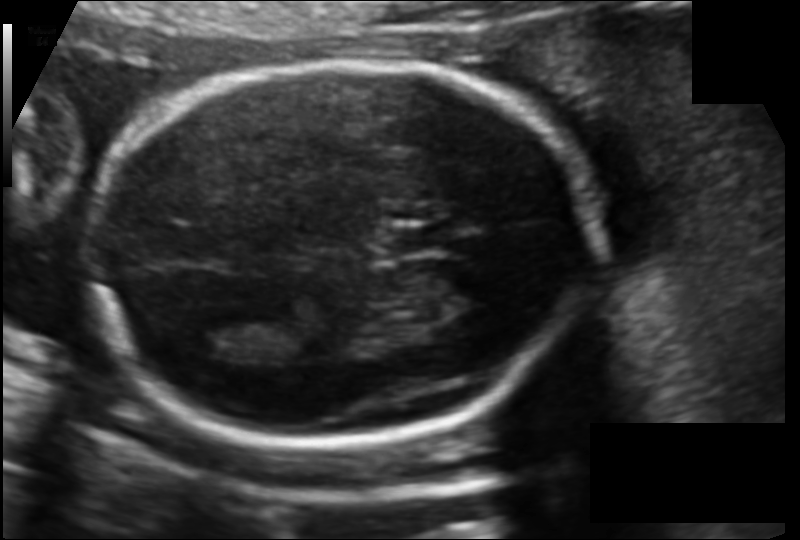
In this fetal head ultrasound, give the bounding box of the cavum septum pellucidum. Image width: 96.2 mm.

[379,221,455,259]